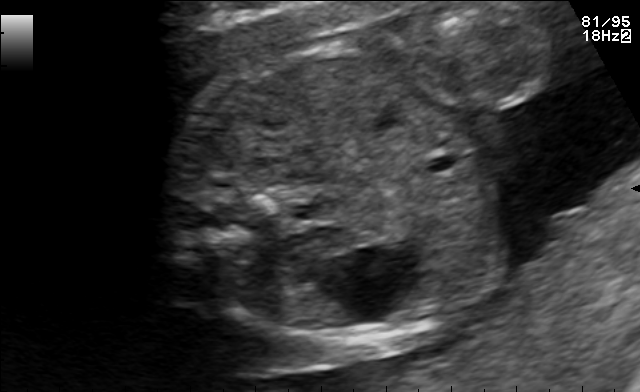
This is a 2D ultrasound frame. Does it show fetal abdomen, fetal brain, fetal femur, fetal thorax, maternal cervix, or other? If it's fetal brain and one of the three standard brain planes (trans-thalamic, trans-cerebellum, trans-ventricular), name which.

Fetal abdomen